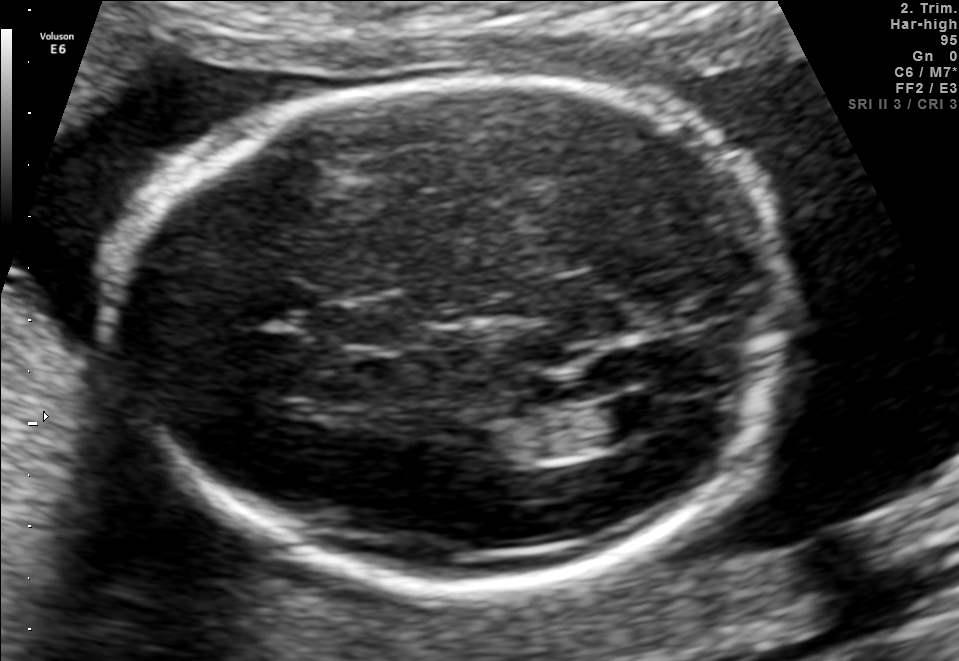
Fetal brain, trans-ventricular plane. Locate the fetal head and, if visible, the cavum septum pellucidum (CSP) and lateral ventricle (LV). Give bounding boxes as [x1,y1,x2,y2].

Head: [103,80,786,587]
CSP: [316,301,426,347]
Lateral ventricle: [592,380,680,448]